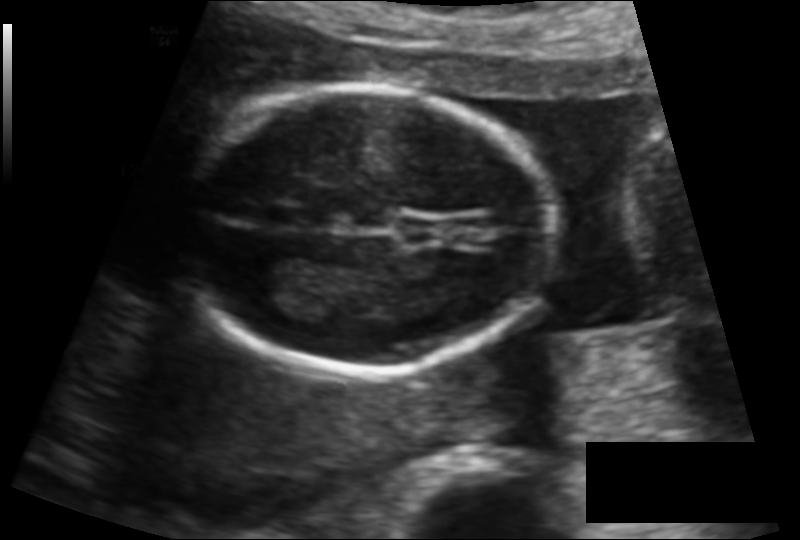
Fetal head ultrasound. Image width: 93.2 mm. Locate the fetal head.

Head: [176,87,551,372]